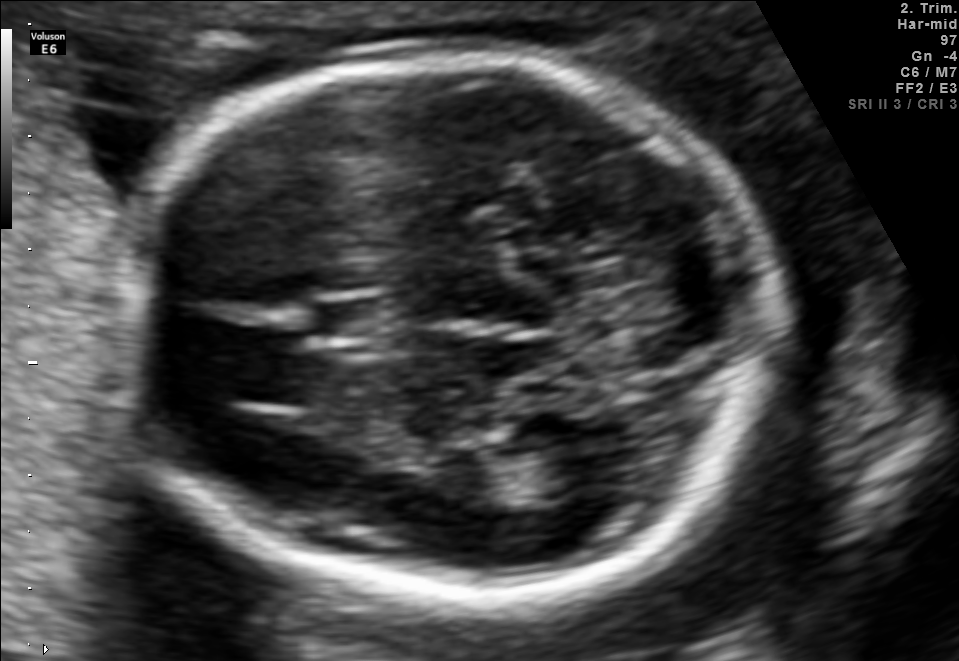
Fetal brain, trans-thalamic plane. Where is the fetal head?

Head bounding box: [110,53,779,586]